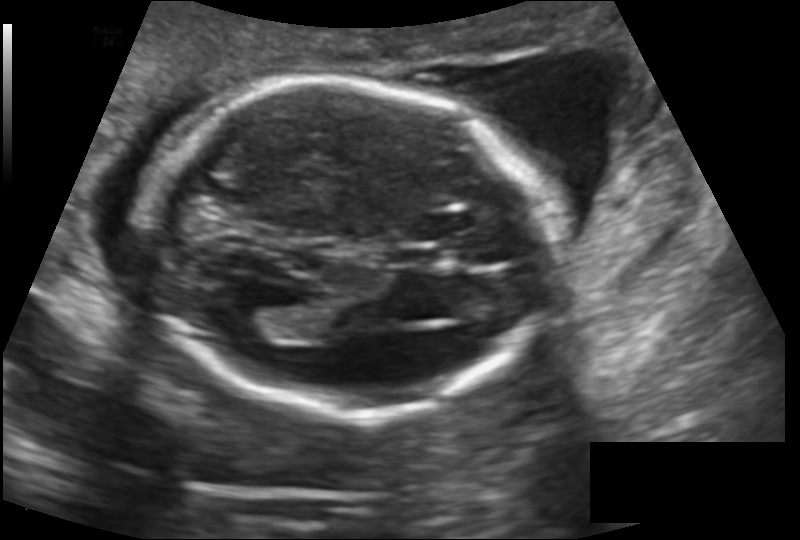
Fetal head ultrasound. Image width: 116.4 mm. Locate the cavum septum pellucidum.

CSP: [387,247,444,267]